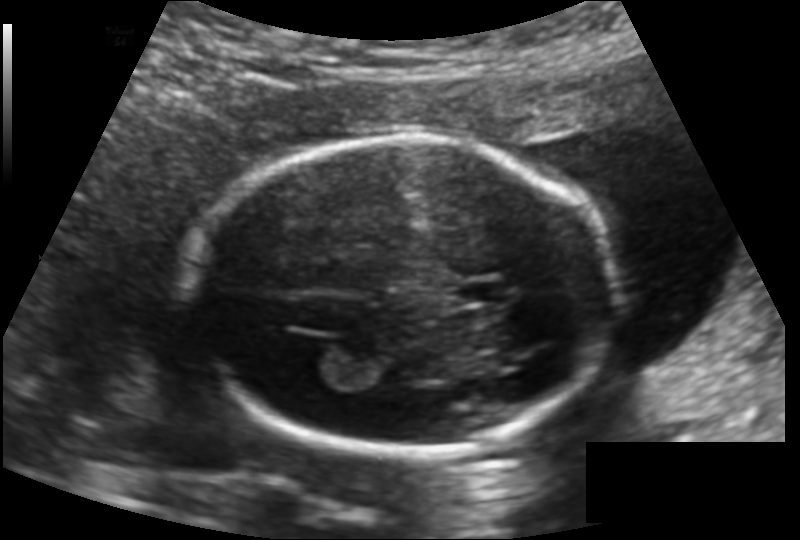
Measure the fetal head circumference shown in this ultrasound image. Image width: 109.1 mm.

Head circumference: 162.7 mm.